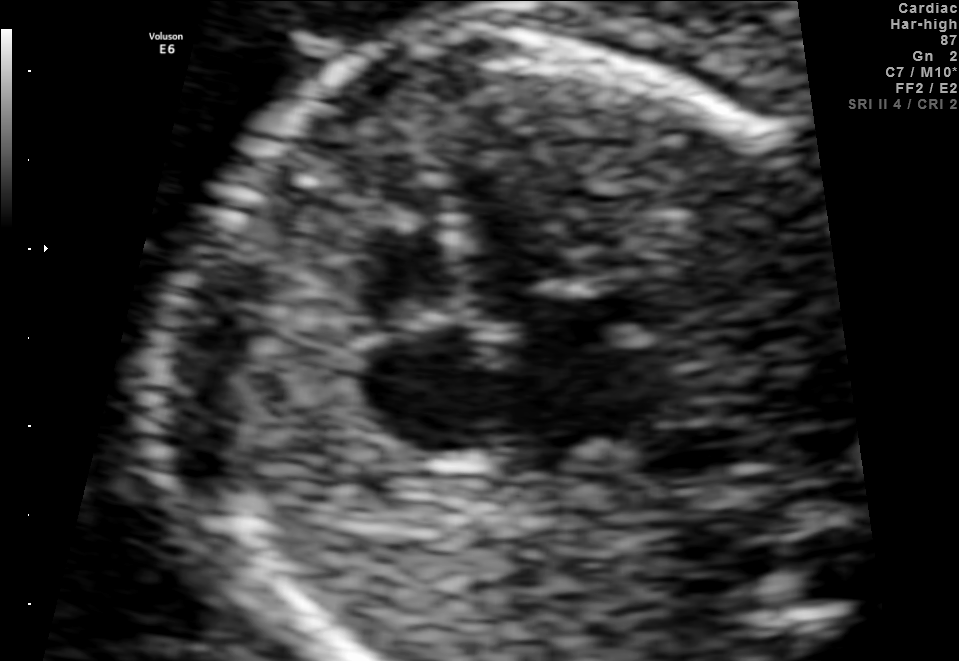
Classify this ultrasound image as one of these — fetal abdomen, fetal brain, fetal femur, fetal thorax, maternal cervix, or other. If it's fetal brain and one of the three standard brain planes (trans-thalamic, trans-cerebellum, trans-ventricular), name which.

Fetal thorax